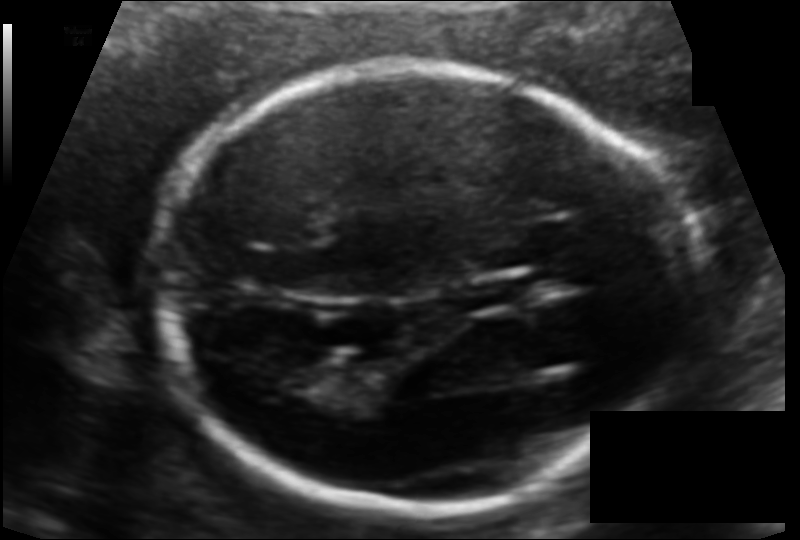
Measure the fetal head circumference shown in this ultrasound image. Image width: 85.9 mm.

Head circumference: 170.3 mm.